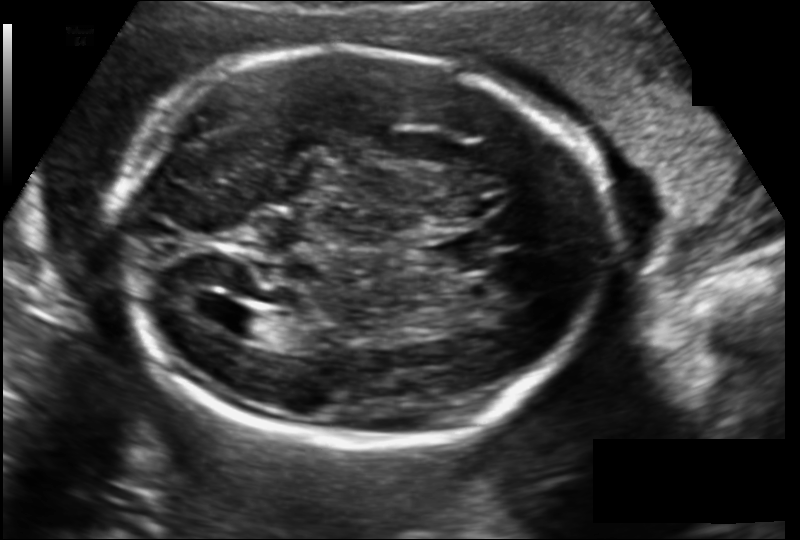
Fetal head ultrasound. Image width: 119.2 mm. Locate the lateral ventricle.

Lateral ventricle: [219,305,276,343]